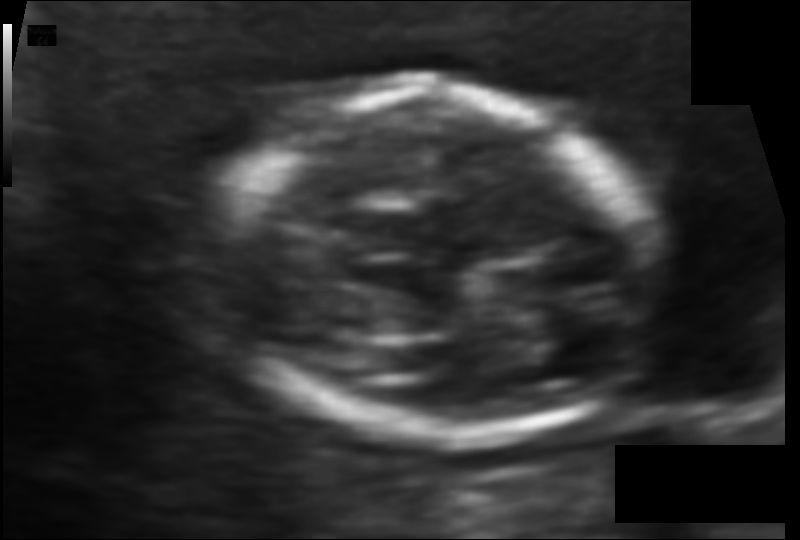
In this fetal head ultrasound, give the bounding box of the fetal head. Image width: 66.1 mm.

[200,87,657,441]